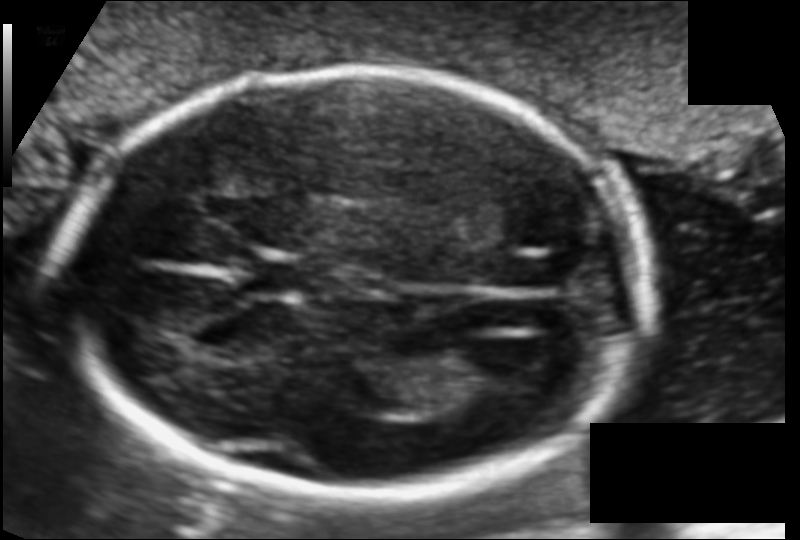
In this fetal head ultrasound, give the bounding box of the cavum septum pellucidum. Image width: 87.9 mm.

[243,252,311,302]